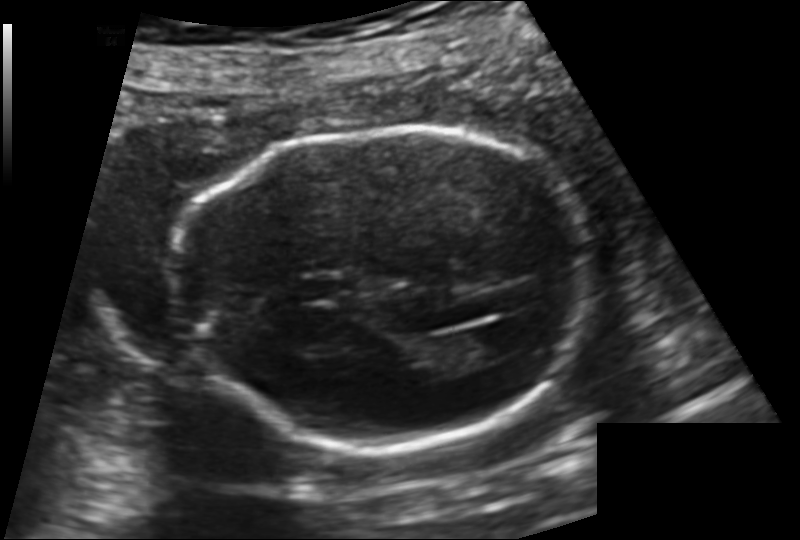
In this fetal head ultrasound, give bounding boxes for the head outline, cavum septum pellucidum (CSP), and lateral ventricle (LV), where visible. Image width: 115.3 mm.

Head: [178,131,592,449]
CSP: [295,277,341,301]
Lateral ventricle: [447,320,517,370]